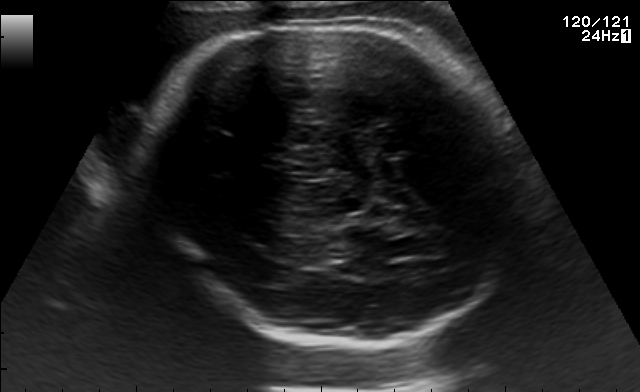
Which standard ultrasound plane is shown: fetal abdomen, fetal brain, fetal femur, fetal thorax, maternal cervix, or other? If it's fetal brain and one of the three standard brain planes (trans-thalamic, trans-cerebellum, trans-ventricular), name which.

Fetal brain (trans-thalamic plane)